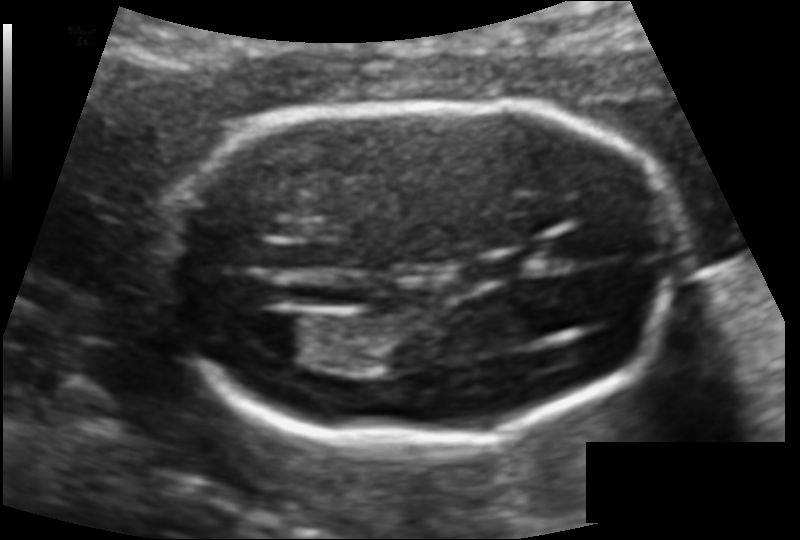
Fetal head ultrasound. Image width: 87.1 mm. Locate the cavum septum pellucidum.

CSP: [545,221,611,271]